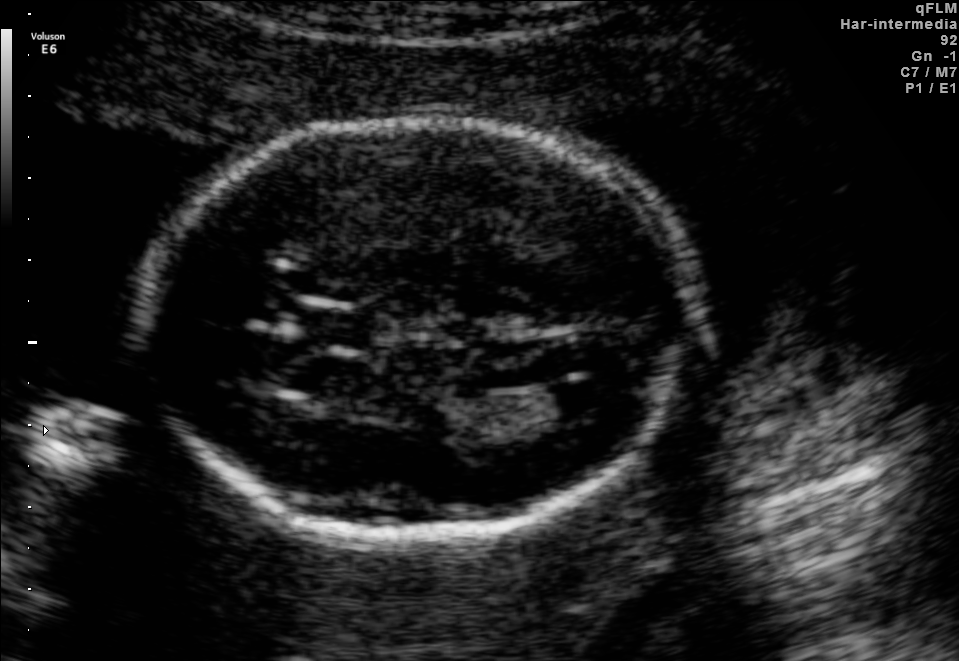
In this fetal brain, trans-ventricular plane, give the bounding box of the cavum septum pellucidum.

[290,300,392,357]